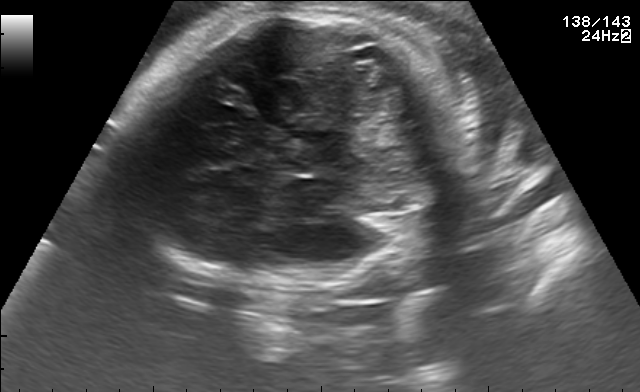
Fetal brain, trans-thalamic plane. Give [x1,y1,x2,y2] bounding boxes for each visible structure among: fetal head, CSP, LV.

Head: [125,9,454,288]